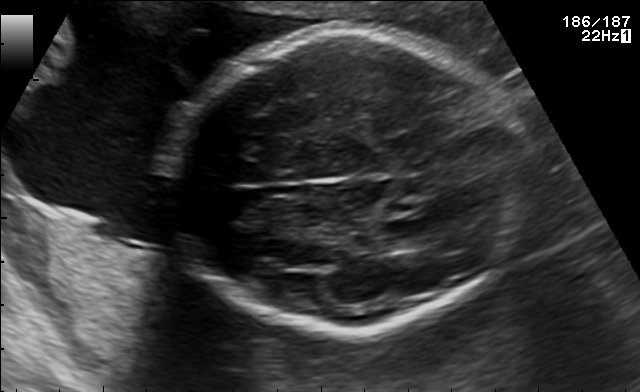
Fetal brain, trans-thalamic plane. Where is the fetal head?

Head bounding box: [166,30,525,331]